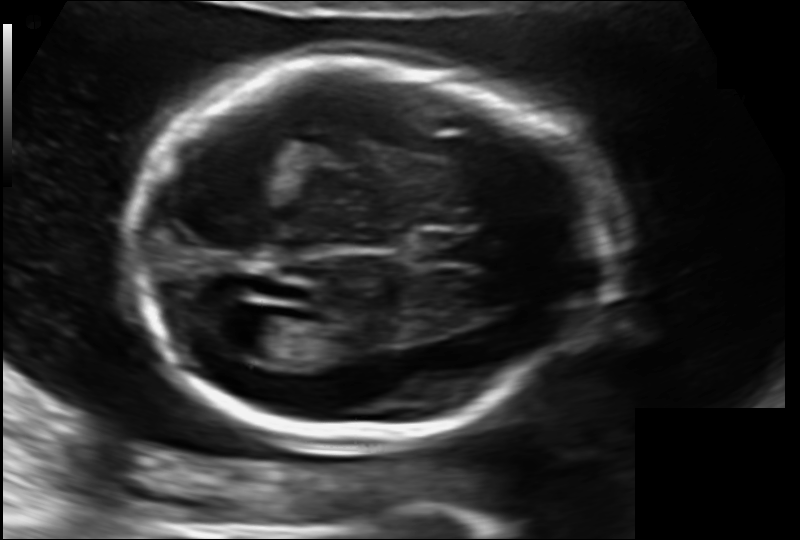
Fetal head ultrasound. Image width: 103.9 mm. Locate the cavum septum pellucidum.

CSP: [416,233,485,264]